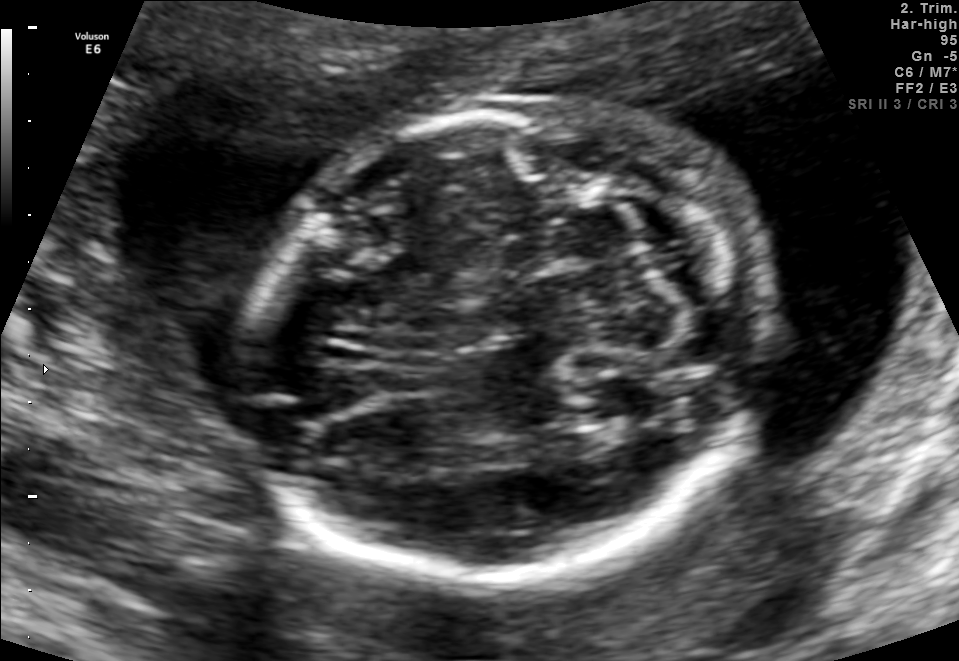
In this fetal brain, trans-cerebellum plane, give bounding boxes for the head outline, cavum septum pellucidum (CSP), and lateral ventricle (LV), where visible.

Head: [262,96,765,587]